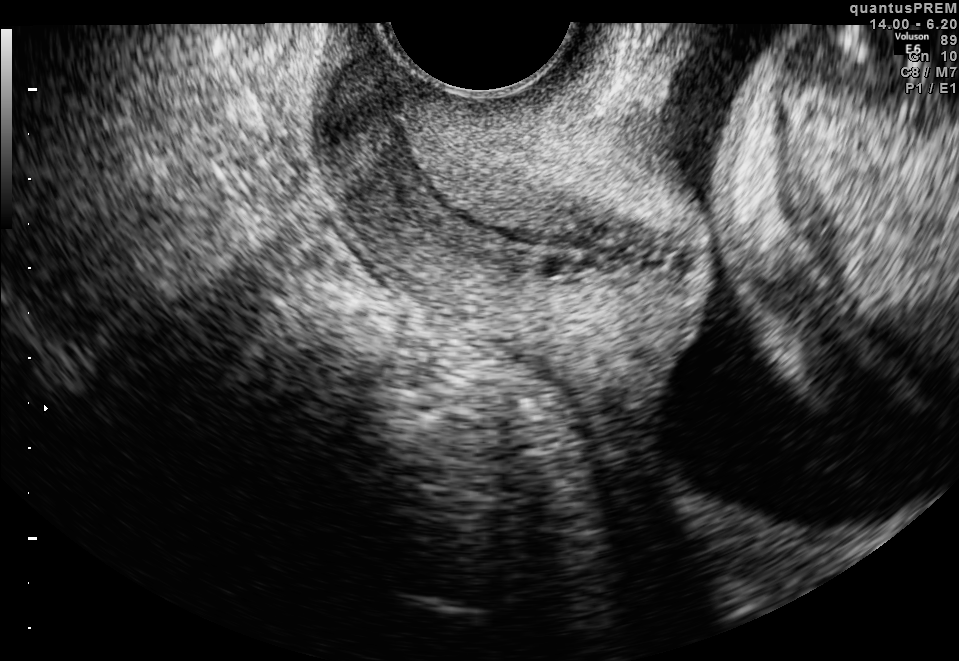
Identify the standard plane in this ultrasound image: fetal abdomen, fetal brain, fetal femur, fetal thorax, maternal cervix, or other. If it's fetal brain and one of the three standard brain planes (trans-thalamic, trans-cerebellum, trans-ventricular), name which.

Maternal cervix